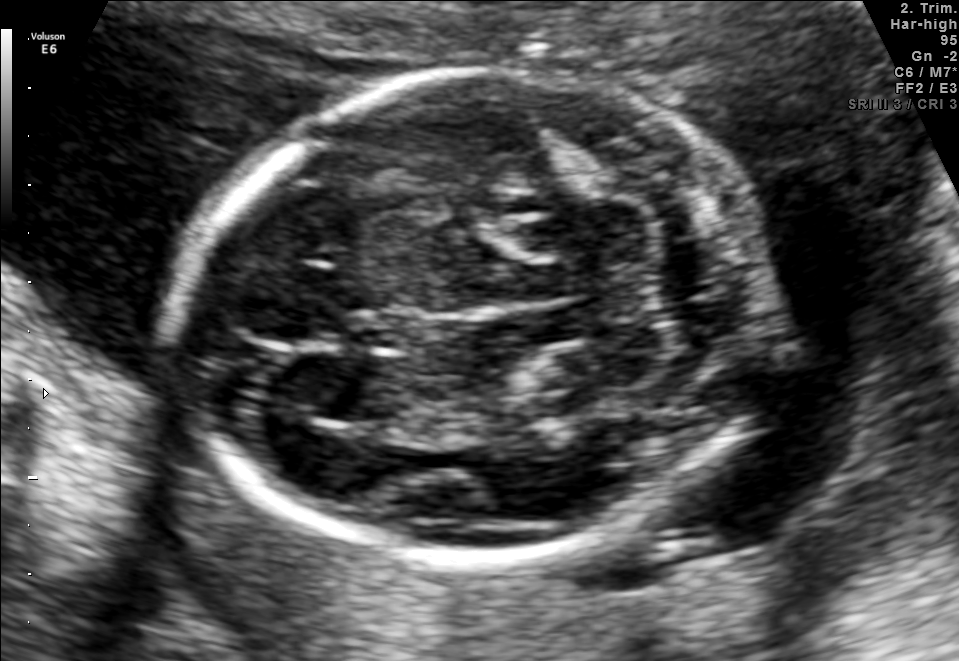
In this fetal brain, trans-cerebellum plane, give bounding boxes for the head outline, cavum septum pellucidum (CSP), and lateral ventricle (LV), where visible.

Head: [178,70,761,571]